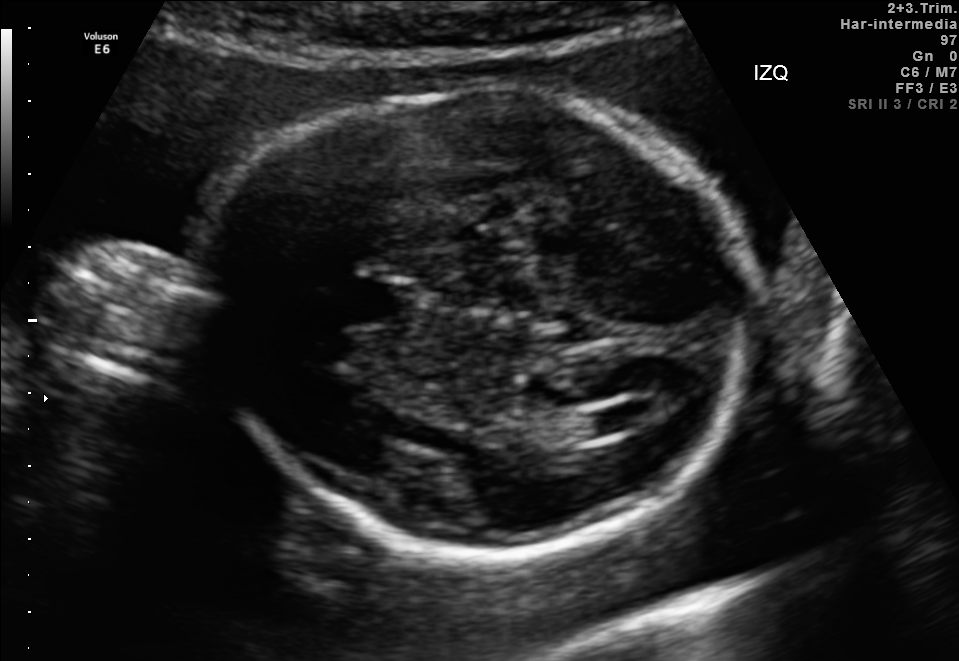
This is a 2D ultrasound frame. Does it show fetal abdomen, fetal brain, fetal femur, fetal thorax, maternal cervix, or other? If it's fetal brain and one of the three standard brain planes (trans-thalamic, trans-cerebellum, trans-ventricular), name which.

Fetal brain (trans-ventricular plane)